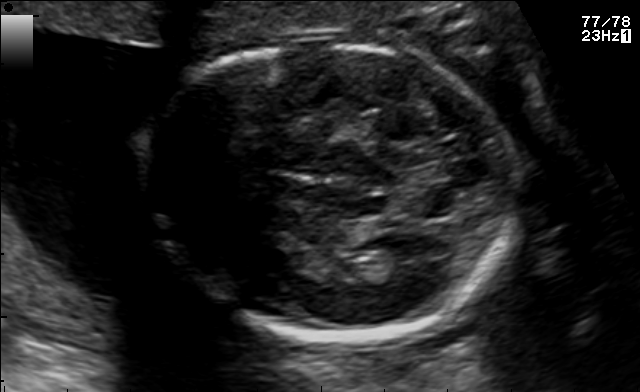
In this fetal brain, trans-thalamic plane, give the bounding box of the fetal head.

[153,37,517,337]